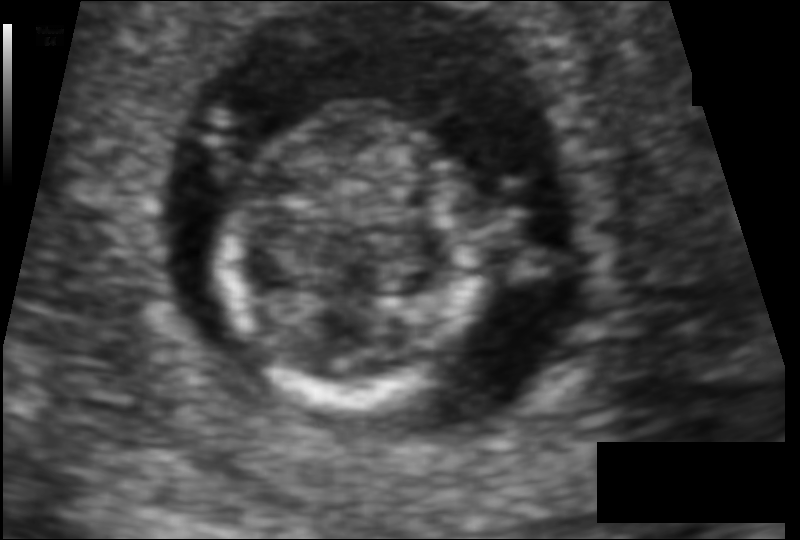
In this fetal head ultrasound, give the bounding box of the fetal head. Image width: 63.9 mm.

[220,98,490,419]